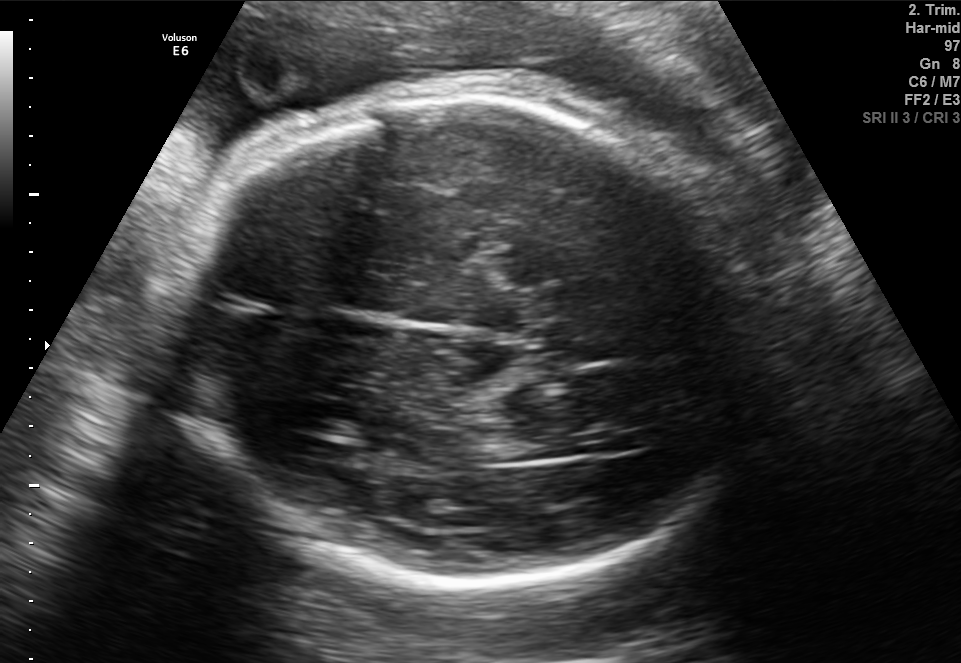
This is a 2D ultrasound frame. Does it show fetal abdomen, fetal brain, fetal femur, fetal thorax, maternal cervix, or other? If it's fetal brain and one of the three standard brain planes (trans-thalamic, trans-cerebellum, trans-ventricular), name which.

Fetal brain (trans-thalamic plane)